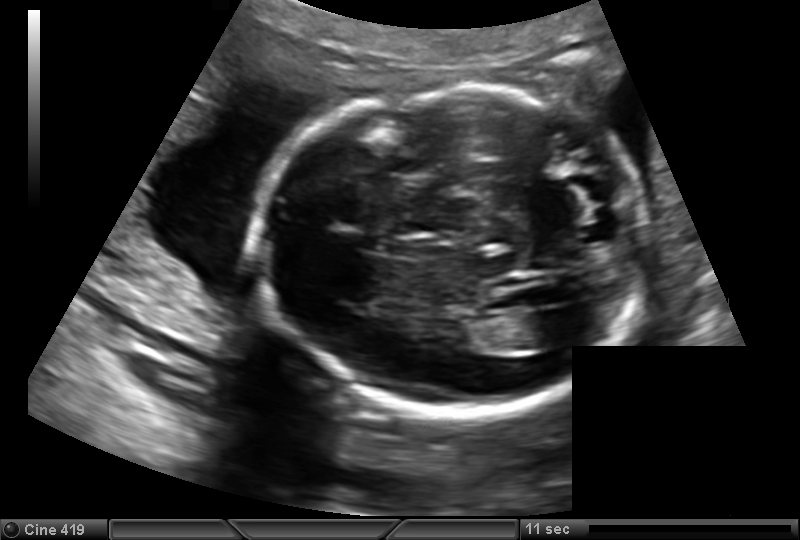
In this fetal head ultrasound, give the bounding box of the lateral ventricle. Image width: 120.7 mm.

[515,309,573,351]